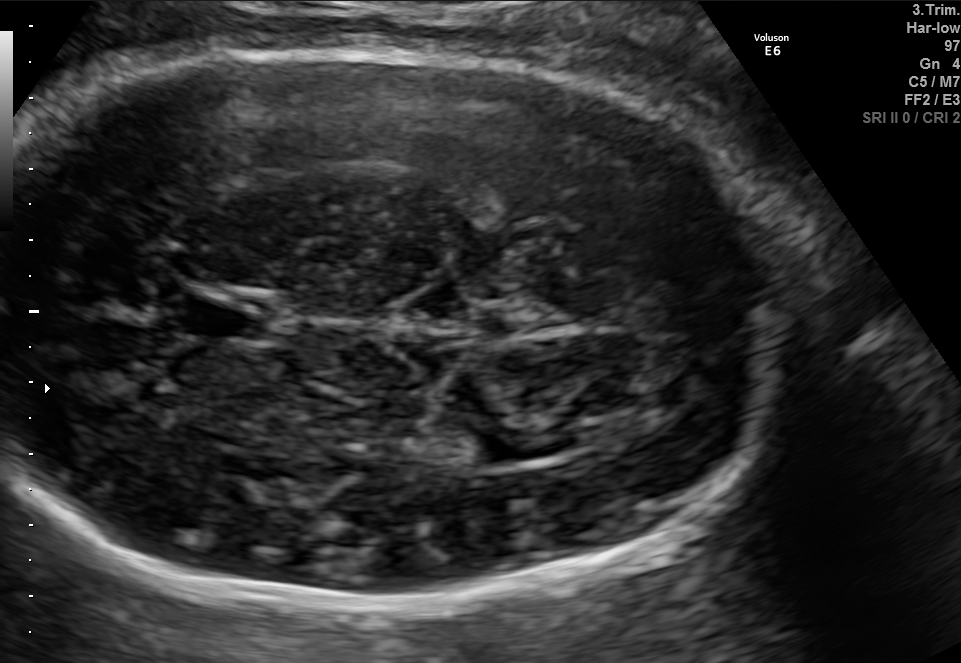
Fetal brain, trans-thalamic plane. Where is the cavum septum pellucidum?

CSP bounding box: [183,296,270,337]